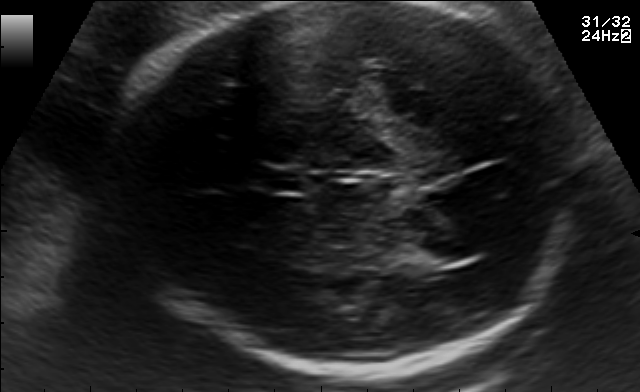
In this fetal brain, trans-thalamic plane, give the bounding box of the lateral ventricle.

[409,227,485,275]